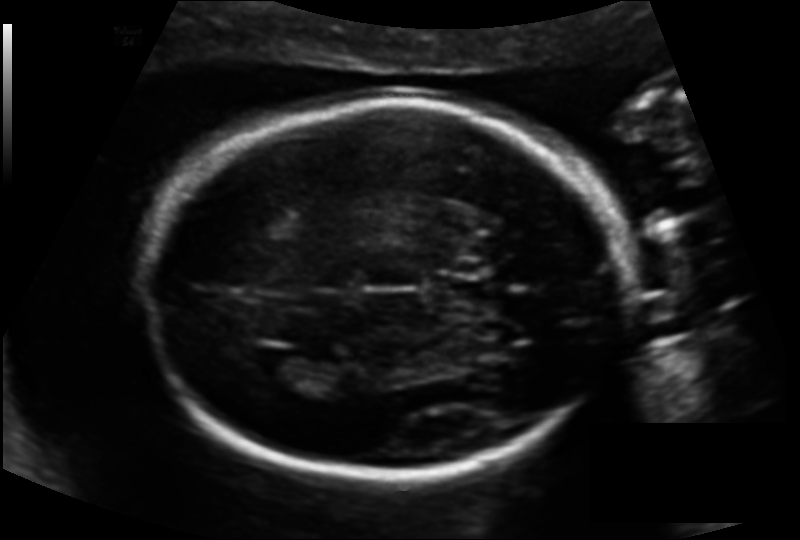
Estimate the fetal head circumference from this 2D ultrasound.

Head circumference: 186.8 mm (image width 107.7 mm).